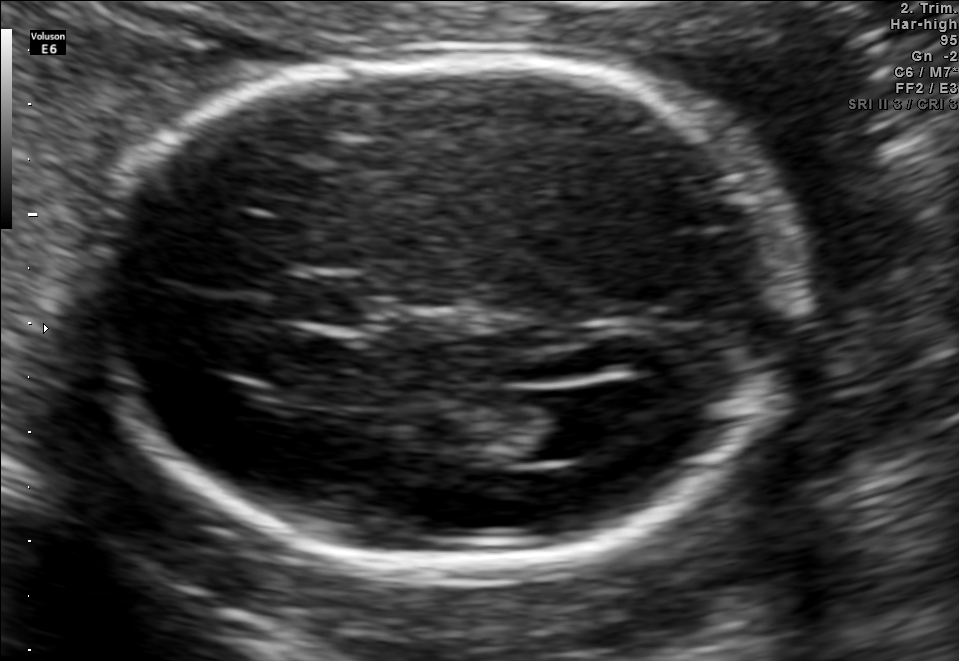
Which standard ultrasound plane is shown: fetal abdomen, fetal brain, fetal femur, fetal thorax, maternal cervix, or other? If it's fetal brain and one of the three standard brain planes (trans-thalamic, trans-cerebellum, trans-ventricular), name which.

Fetal brain (trans-ventricular plane)